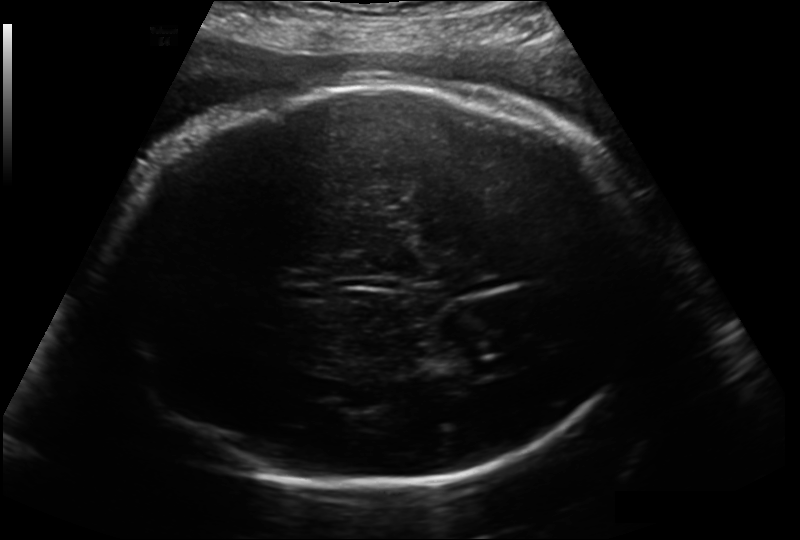
In this fetal head ultrasound, give the bounding box of the fetal head. Image width: 171.3 mm.

[101,83,647,489]